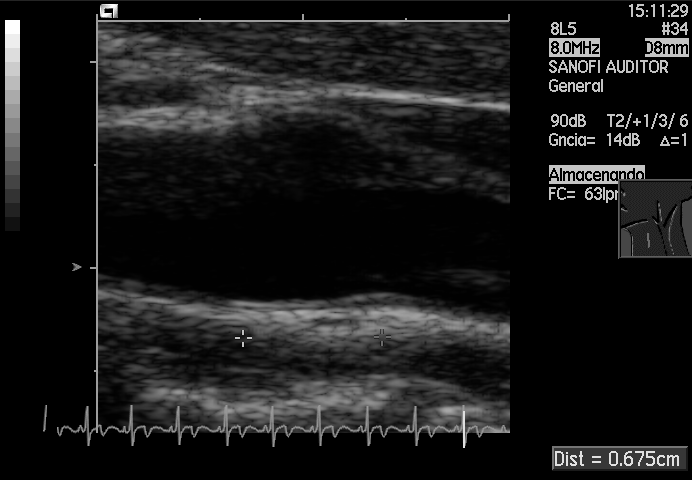
This is a 2D ultrasound frame. Does it show fetal abdomen, fetal brain, fetal femur, fetal thorax, maternal cervix, or other? If it's fetal brain and one of the three standard brain planes (trans-thalamic, trans-cerebellum, trans-ventricular), name which.

Other